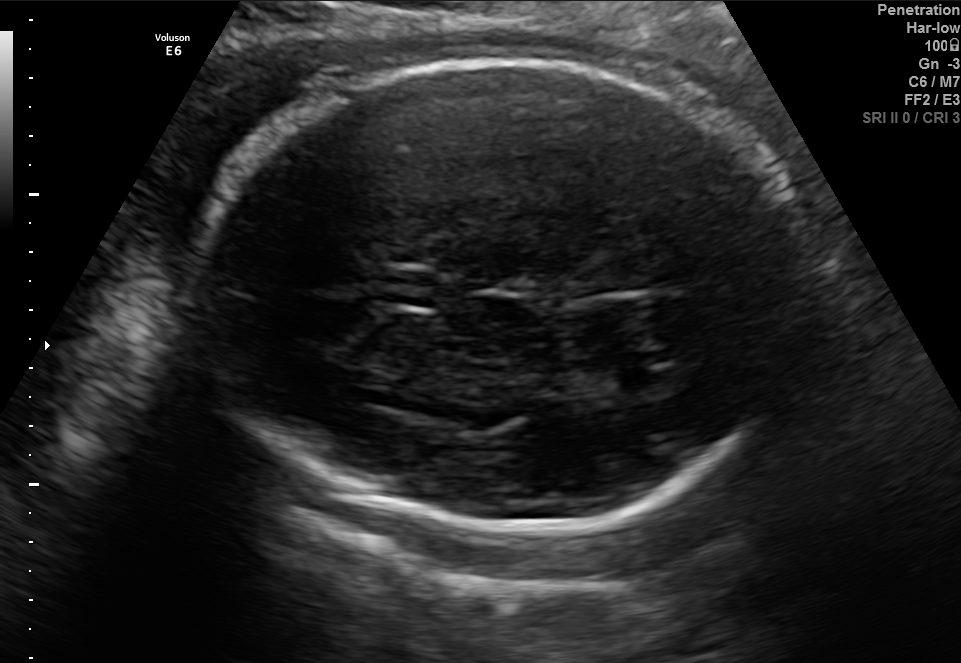
Fetal brain, trans-thalamic plane. Where is the fetal head?

Head bounding box: [192,59,821,532]